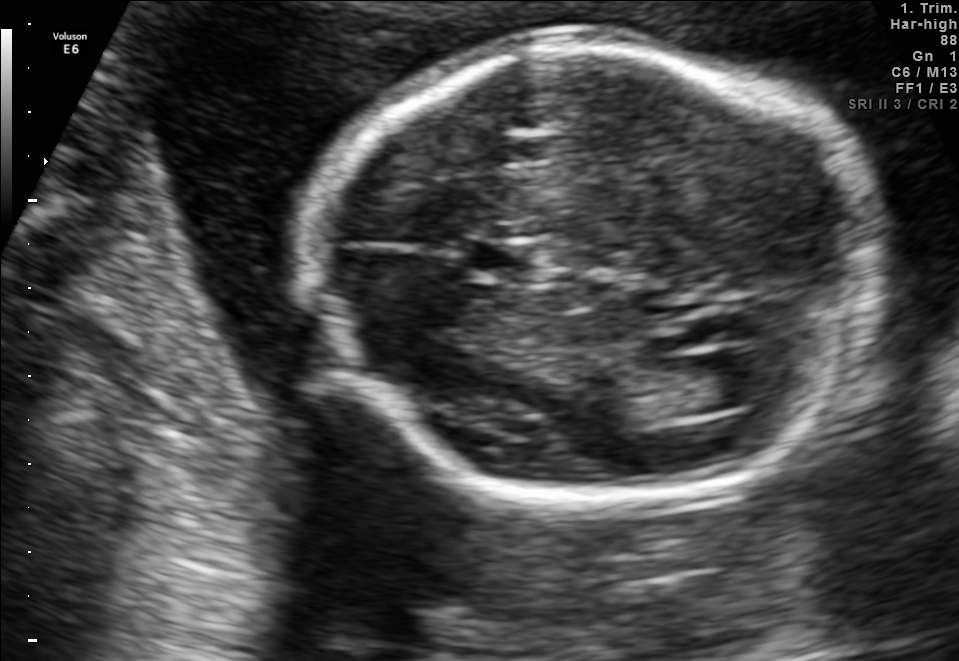
Fetal brain, trans-ventricular plane. Locate the fetal head and, if visible, the cavum septum pellucidum (CSP) and lateral ventricle (LV). Give bounding boxes as [x1,y1,x2,y2].

Head: [298,35,897,514]
CSP: [471,241,539,282]
Lateral ventricle: [690,340,793,415]